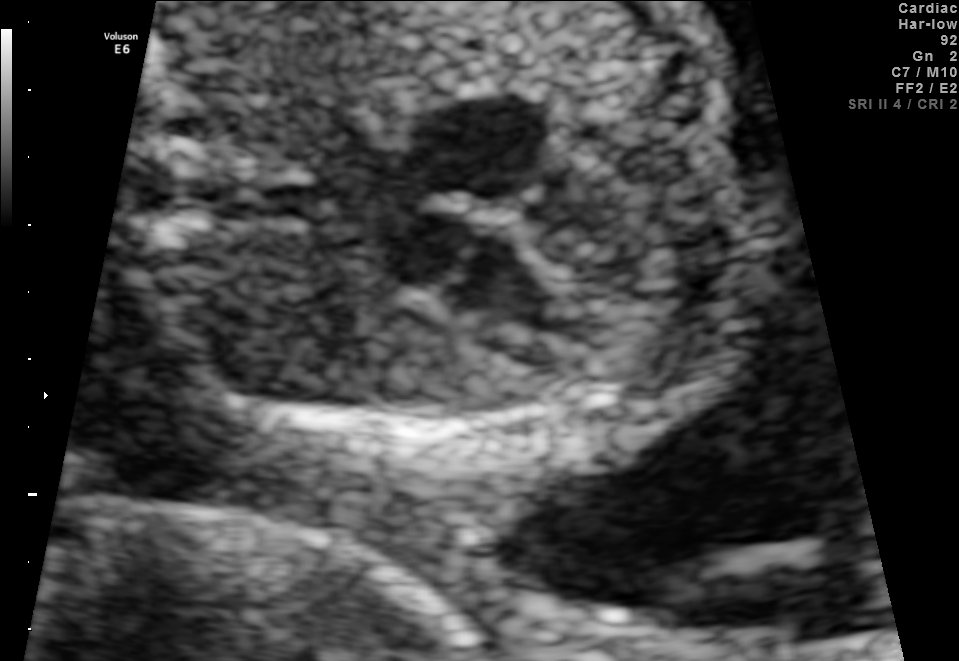
Classify this ultrasound image as one of these — fetal abdomen, fetal brain, fetal femur, fetal thorax, maternal cervix, or other. If it's fetal brain and one of the three standard brain planes (trans-thalamic, trans-cerebellum, trans-ventricular), name which.

Fetal thorax